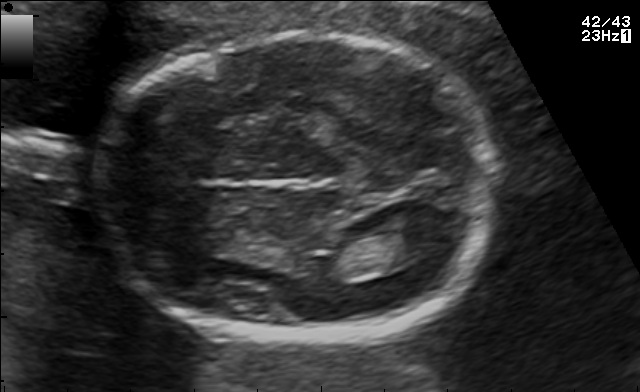
Fetal brain, trans-thalamic plane. Locate the fetal head and, if visible, the cavum septum pellucidum (CSP) and lateral ventricle (LV). Give bounding boxes as [x1,y1,x2,y2].

Head: [98,35,497,339]
Lateral ventricle: [363,222,437,273]